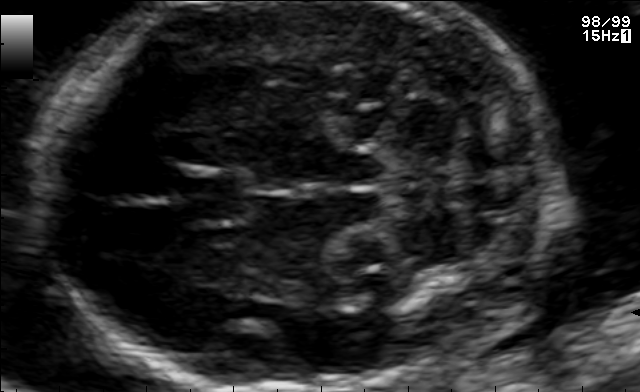
In this fetal brain, trans-cerebellum plane, give the bounding box of the fetal head.

[35,4,555,390]